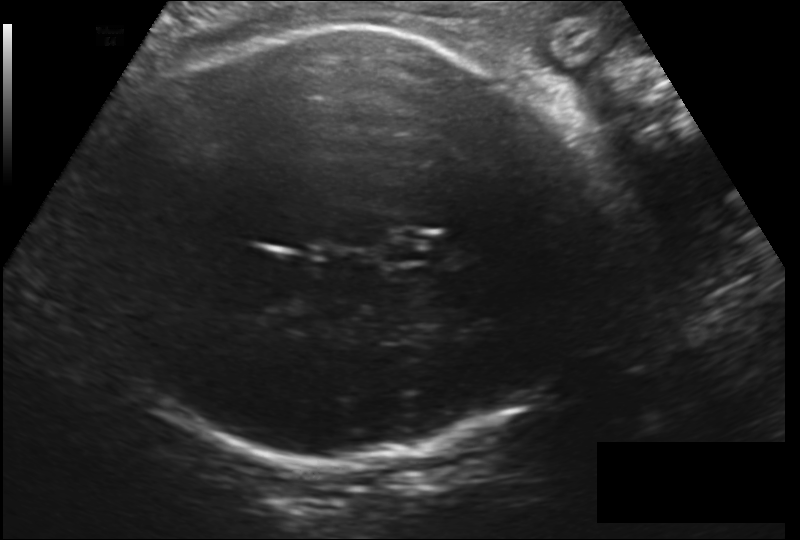
What is the fetal head circumference? Image width is 169.8 mm.

330.9 mm